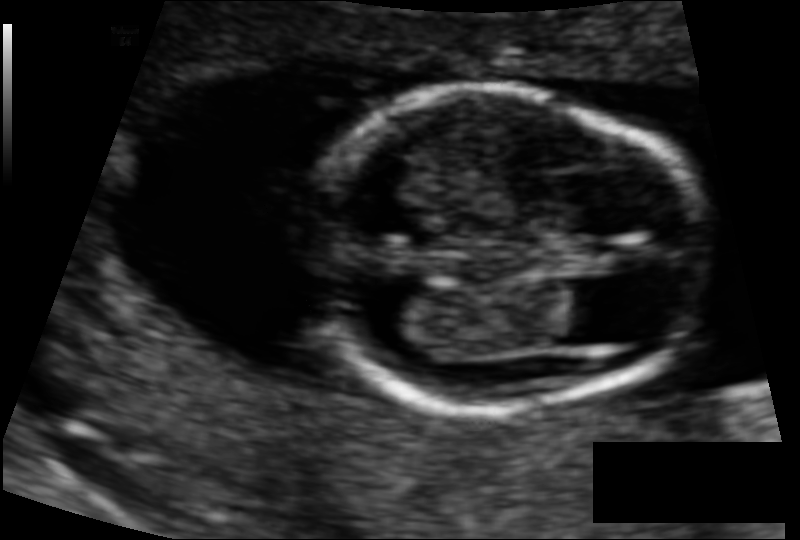
Fetal head ultrasound. Image width: 67.4 mm. Where is the fetal head?

Head bounding box: [302,88,707,409]